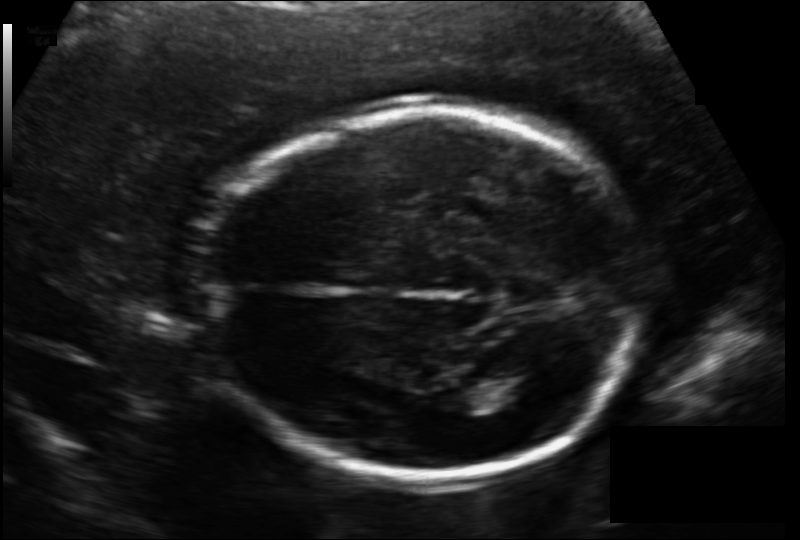
Fetal head ultrasound. Image width: 106.6 mm. Locate the fetal head.

Head: [203,107,644,480]